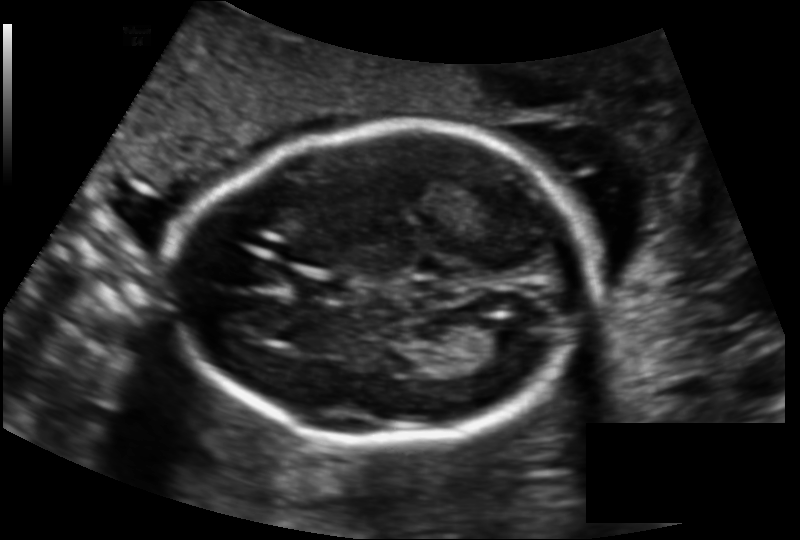
Estimate the fetal head circumference from this 2D ultrasound. Image width: 109.7 mm.

Head circumference: 165.7 mm.